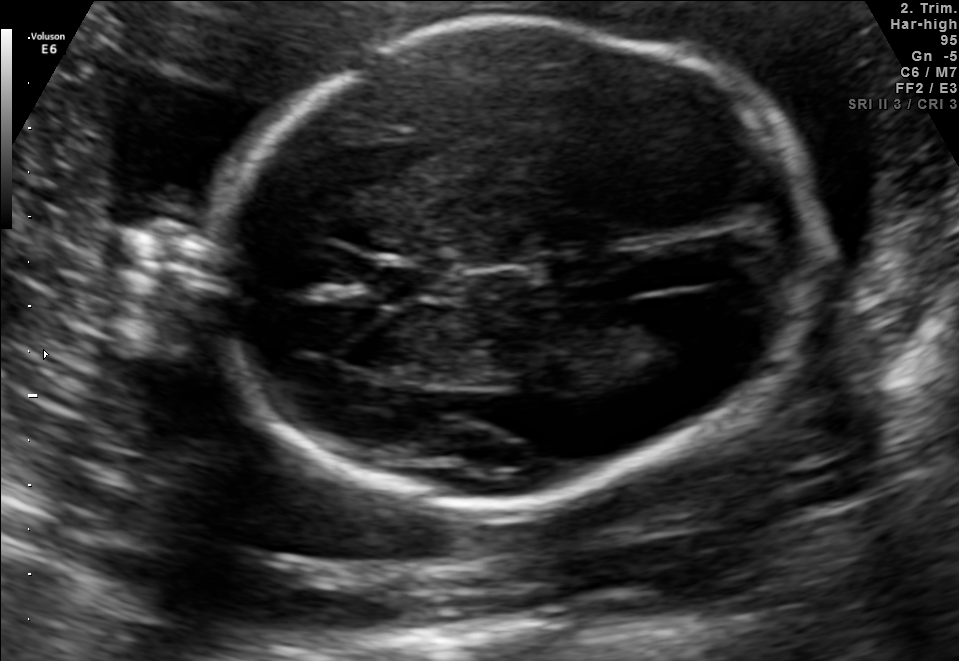
In this fetal brain, trans-ventricular plane, give the bounding box of the fetal head.

[197,8,826,521]